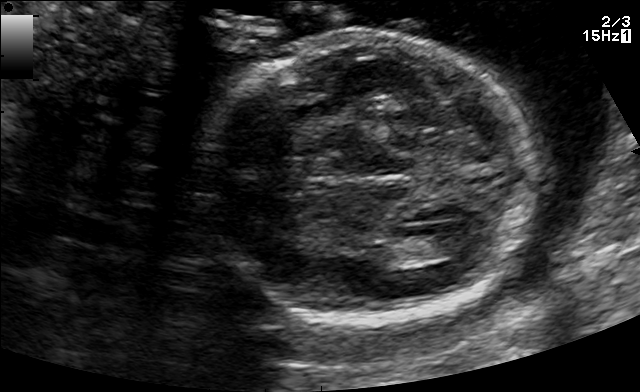
Fetal brain, trans-ventricular plane. Where is the fetal head?

Head bounding box: [190,26,544,330]